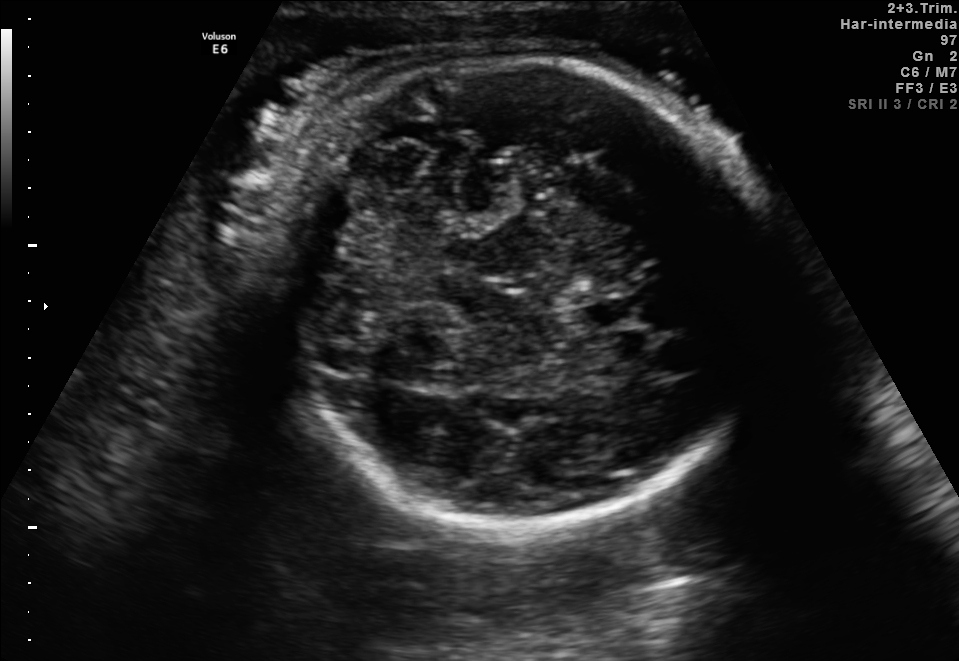
Fetal brain, trans-cerebellum plane. Give [x1,y1,x2,y2] bounding boxes for each visible structure among: fetal head, CSP, LV.

Head: [247,59,776,526]
CSP: [576,291,640,331]